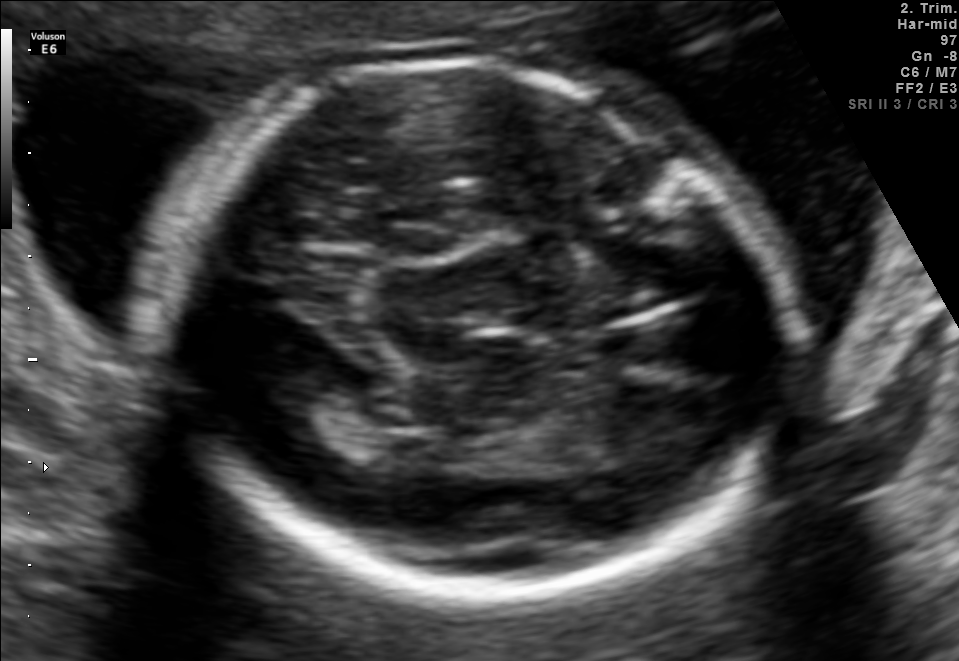
In this fetal brain, trans-thalamic plane, give bounding boxes for the head outline, cavum septum pellucidum (CSP), and lateral ventricle (LV), where visible.

Head: [158,64,795,599]